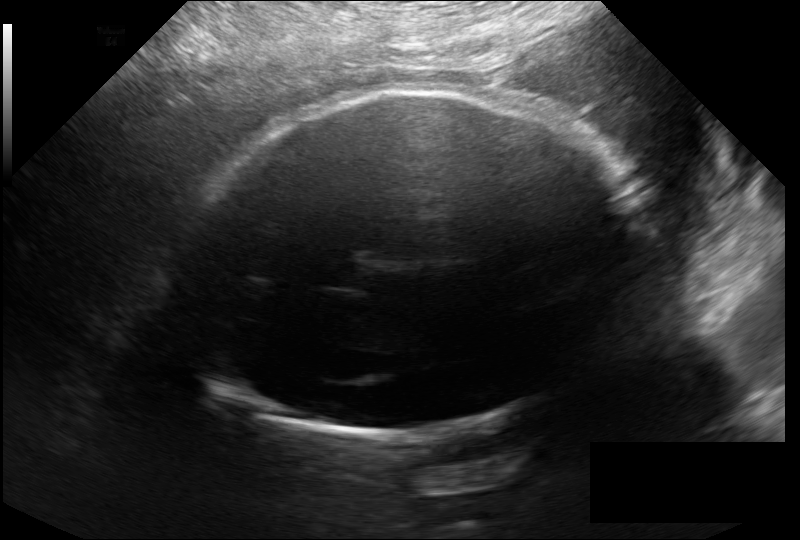
Fetal head ultrasound. Image width: 196.9 mm. Where is the fetal head?

Head bounding box: [180,90,626,435]